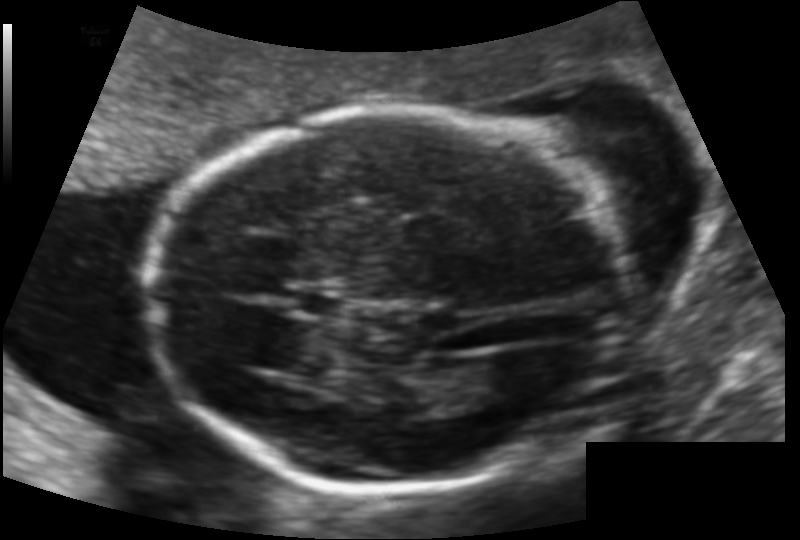
Estimate the fetal head circumference from this 2D ultrasound. Image width: 94.5 mm.

Head circumference: 163.6 mm.